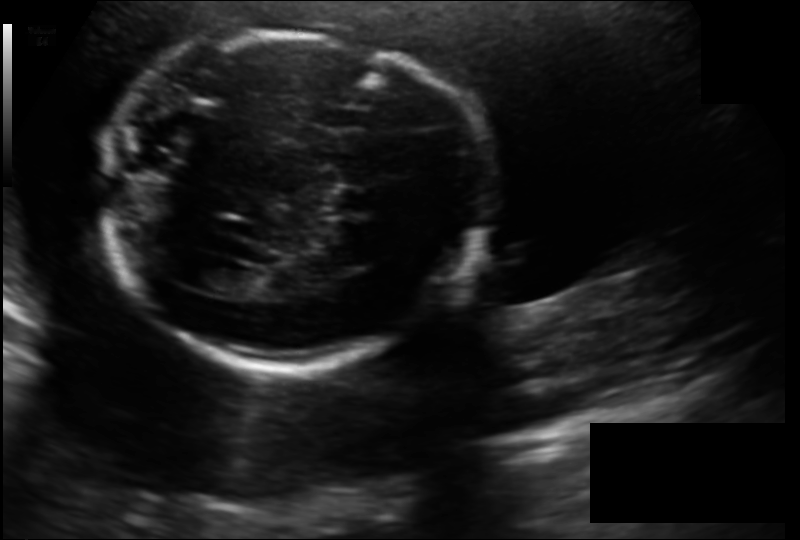
Measure the fetal head circumference shown in this ultrasound image. Image width: 126.7 mm.

Head circumference: 187.8 mm.